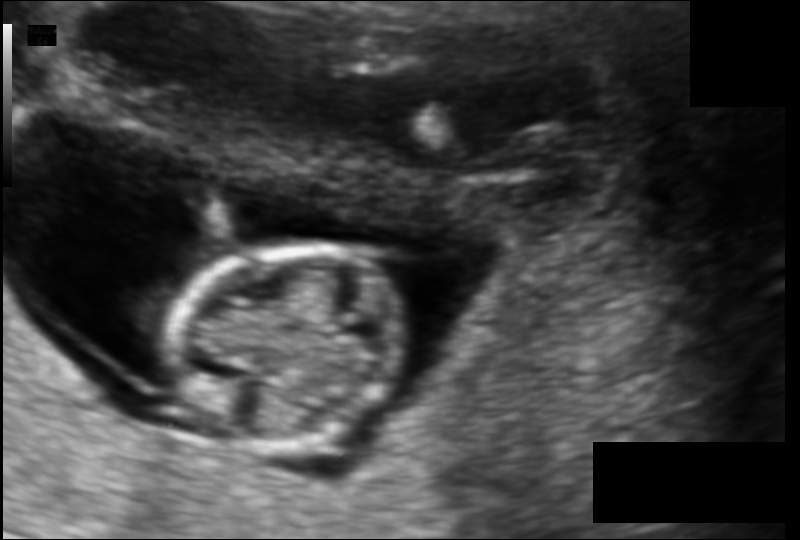
Fetal head ultrasound. Image width: 83.9 mm. Locate the fetal head and, if visible, the cavum septum pellucidum (CSP) and lateral ventricle (LV). Give bounding boxes as [x1,y1,x2,y2].

Head: [165,244,405,443]